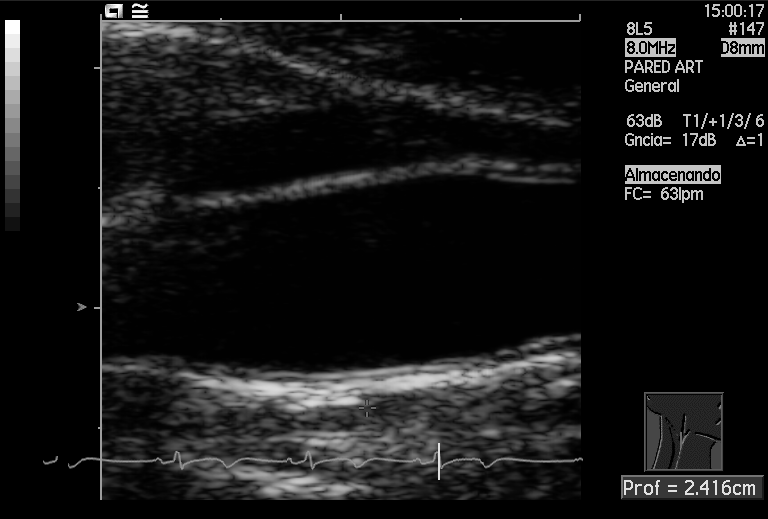
Classify this ultrasound image as one of these — fetal abdomen, fetal brain, fetal femur, fetal thorax, maternal cervix, or other. If it's fetal brain and one of the three standard brain planes (trans-thalamic, trans-cerebellum, trans-ventricular), name which.

Other